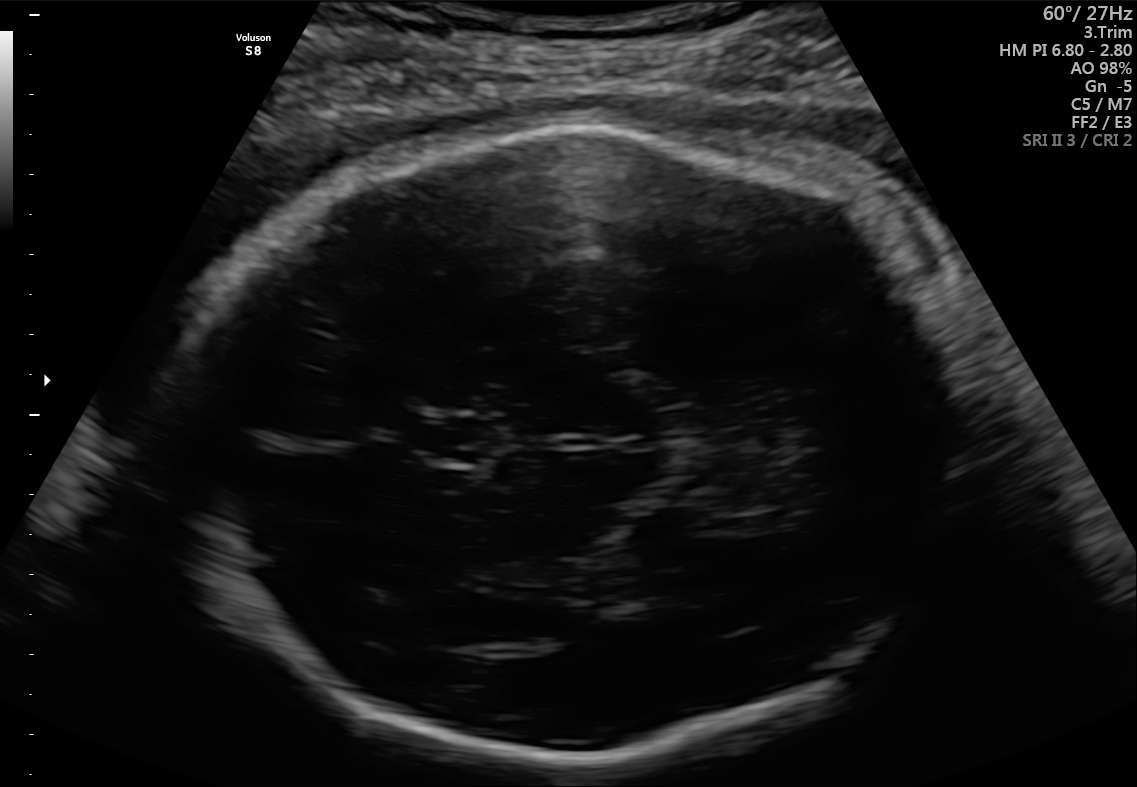
Fetal brain, trans-thalamic plane. Give [x1,y1,x2,y2] bounding boxes for each visible structure among: fetal head, CSP, LV.

Head: [166,130,992,764]
CSP: [418,417,488,464]